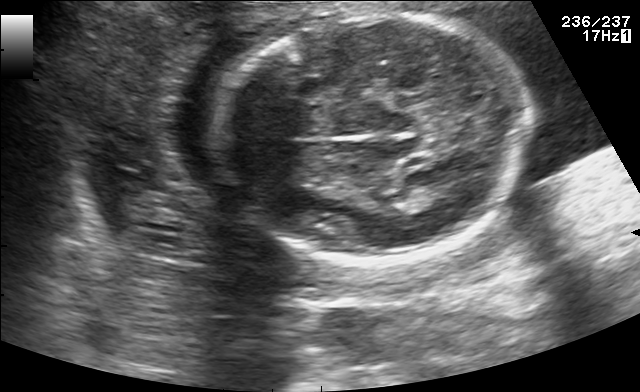
In this fetal brain, trans-thalamic plane, give bounding boxes for the head outline, cavum septum pellucidum (CSP), and lateral ventricle (LV), where visible.

Head: [214,10,532,263]
Lateral ventricle: [404,171,463,214]